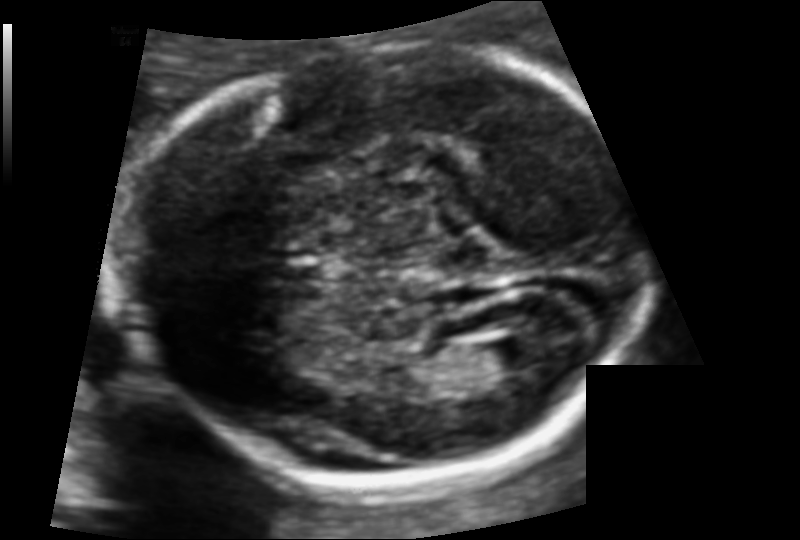
Estimate the fetal head circumference from this 2D ultrasound. Image width: 84.2 mm.

Head circumference: 163.7 mm.